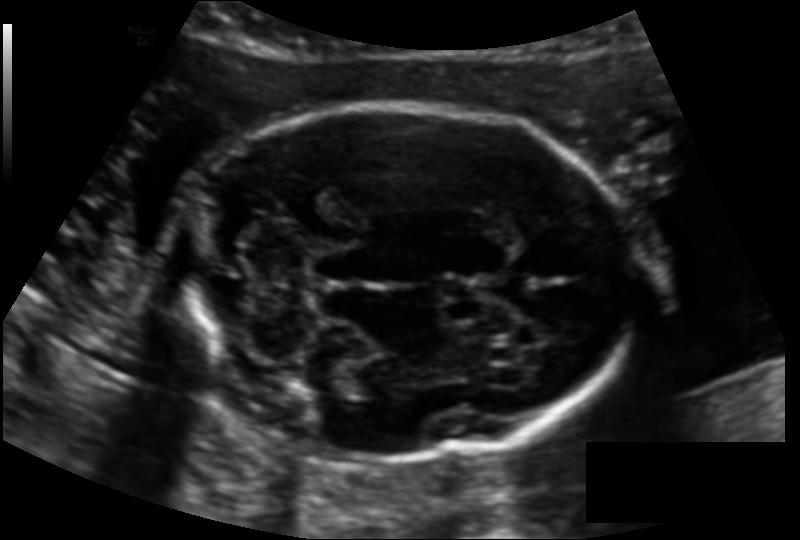
Fetal head ultrasound. Image width: 102.3 mm. Give [x1,y1,x2,y2] bounding boxes for each visible structure among: fetal head, CSP, LV.

Head: [176,105,637,457]